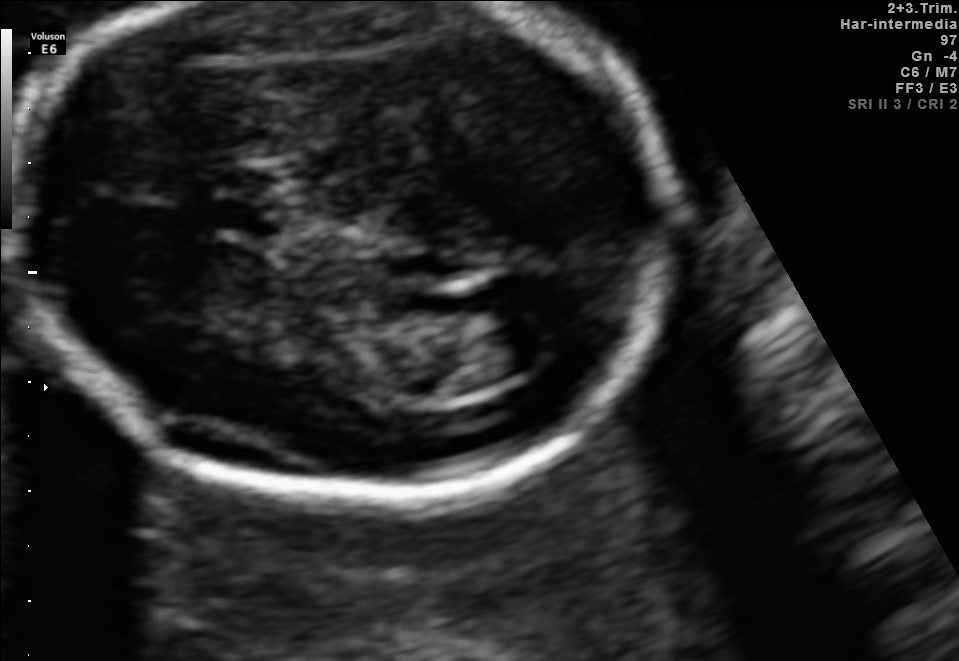
In this fetal brain, trans-ventricular plane, give the bounding box of the cavum septum pellucidum.

[214,199,276,238]